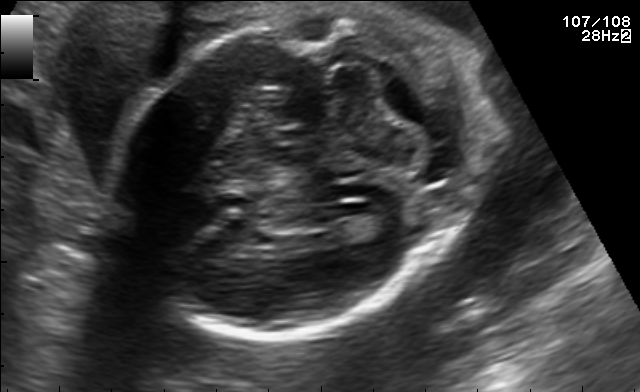
In this fetal brain, trans-cerebellum plane, give bounding boxes for the head outline, cavum septum pellucidum (CSP), and lateral ventricle (LV), where visible.

Head: [113,8,489,334]